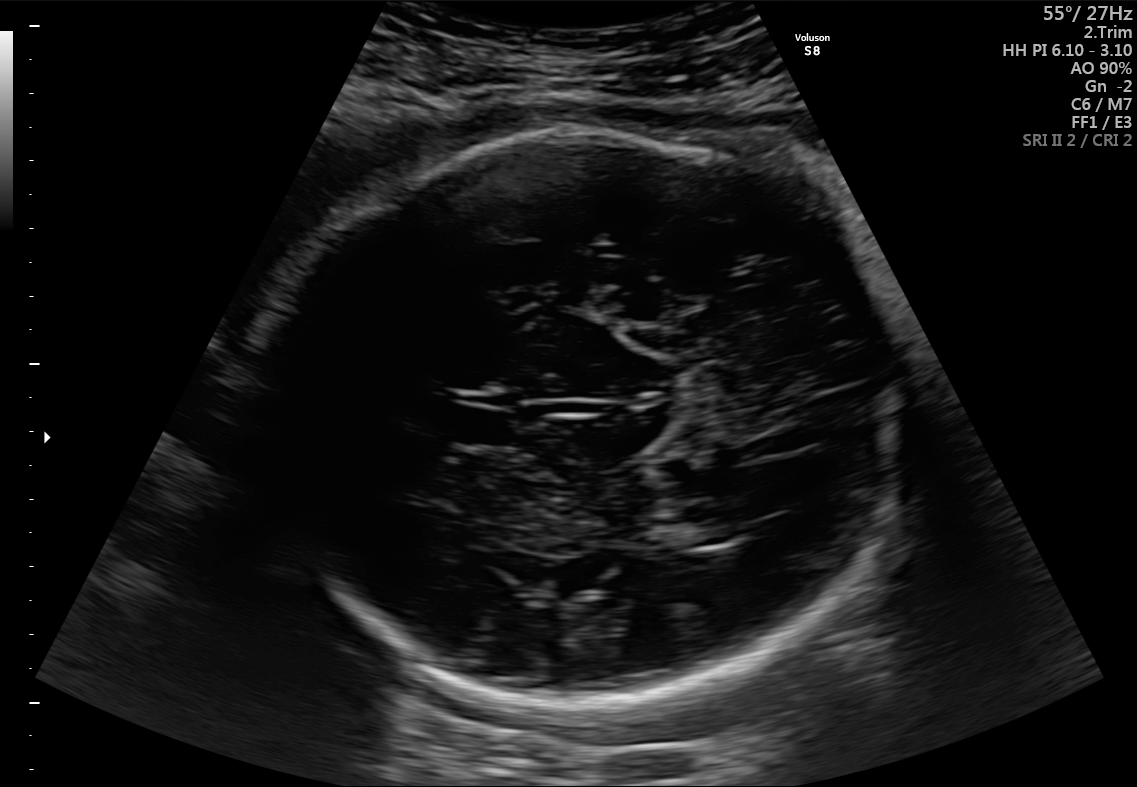
Fetal brain, trans-thalamic plane. Where is the fetal head?

Head bounding box: [255,135,911,712]